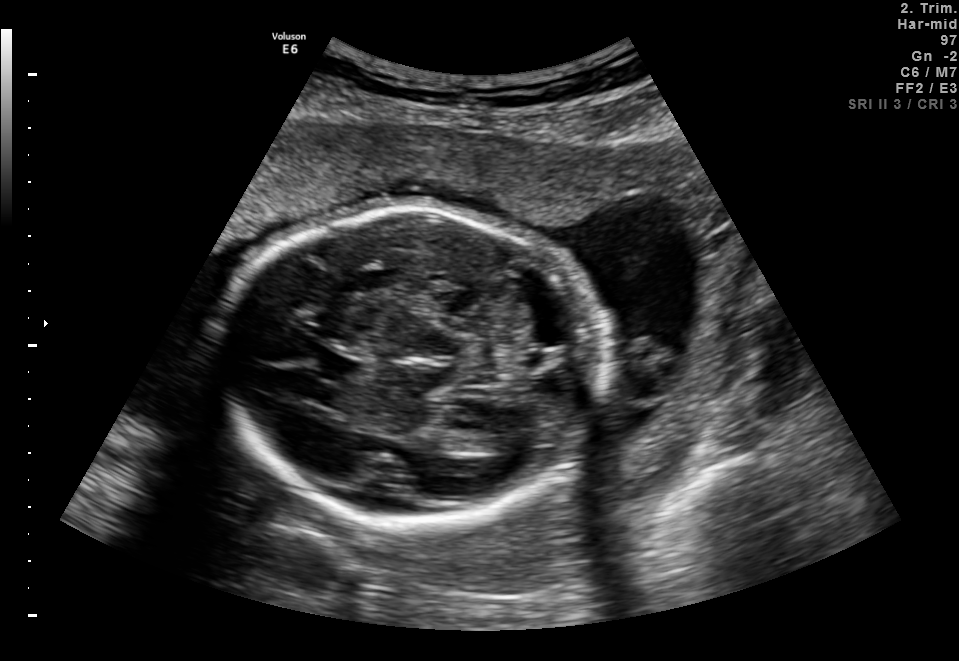
Fetal brain, trans-thalamic plane. Where is the cavum septum pellucidum?

CSP bounding box: [309,347,364,387]